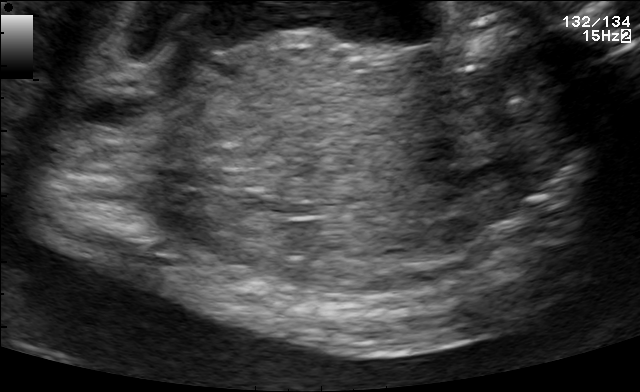
This is a 2D ultrasound frame. Does it show fetal abdomen, fetal brain, fetal femur, fetal thorax, maternal cervix, or other? If it's fetal brain and one of the three standard brain planes (trans-thalamic, trans-cerebellum, trans-ventricular), name which.

Other